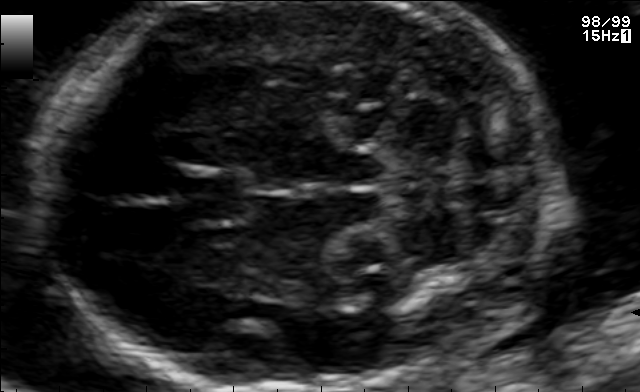
Fetal brain, trans-cerebellum plane. Where is the fetal head?

Head bounding box: [35,4,555,390]